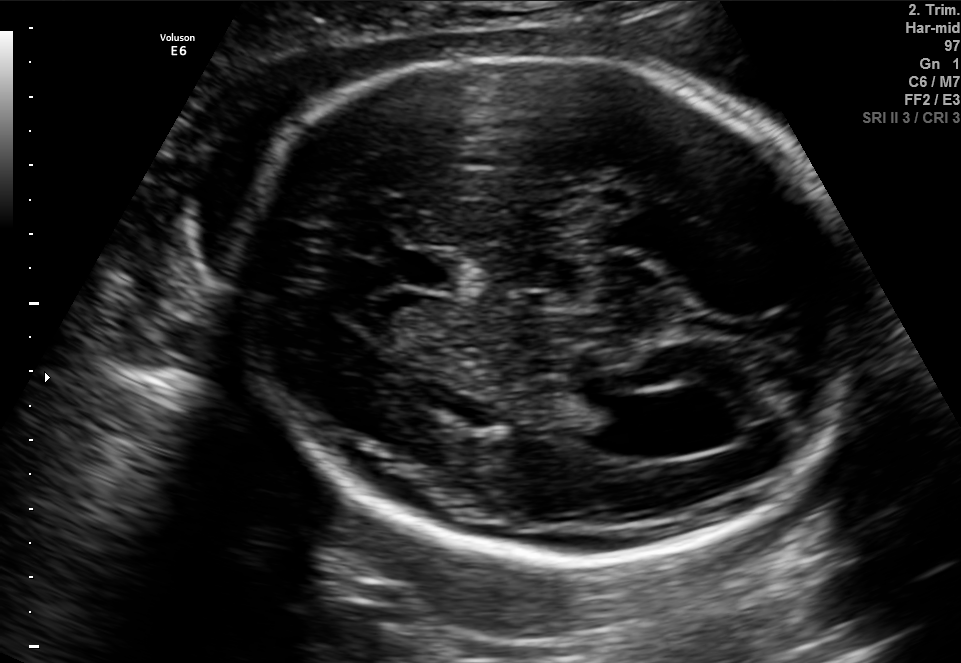
Fetal brain, trans-ventricular plane. Give [x1,y1,x2,y2] bounding boxes for each visible structure among: fetal head, CSP, LV.

Head: [221,53,870,564]
CSP: [375,244,472,296]
Lateral ventricle: [585,392,678,459]